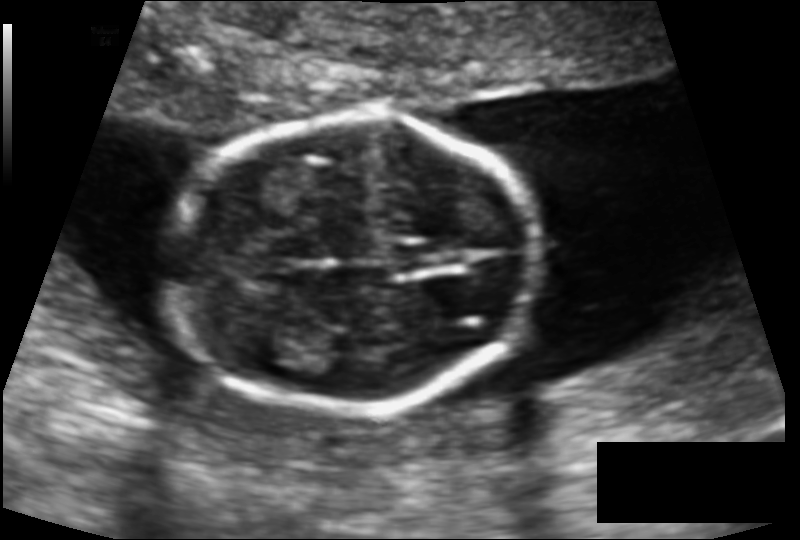
In this fetal head ultrasound, give the bounding box of the cavum septum pellucidum. Image width: 89.5 mm.

[392,243,437,272]